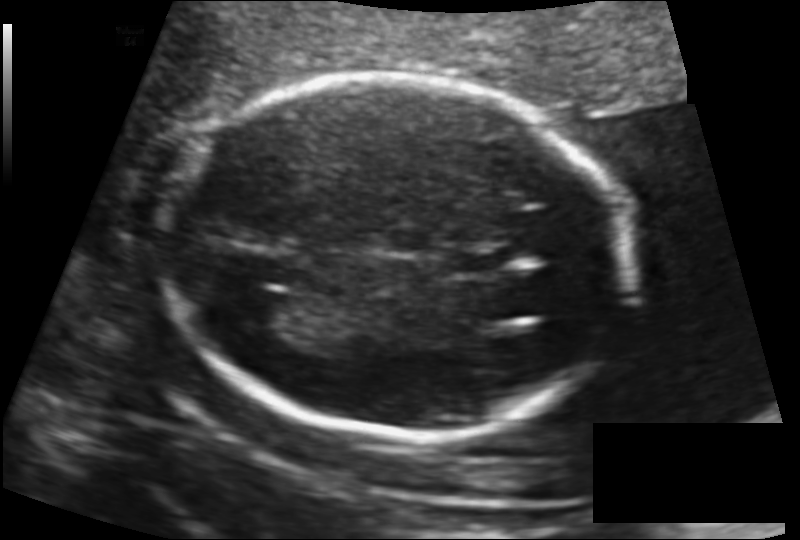
Fetal head ultrasound. Image width: 104.1 mm. Locate the fetal head.

Head: [163,74,632,435]